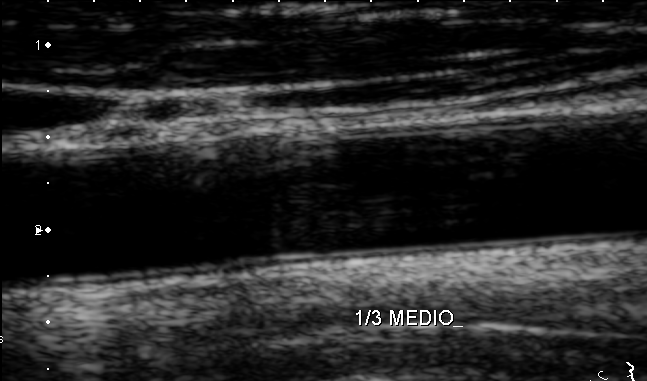
Which standard ultrasound plane is shown: fetal abdomen, fetal brain, fetal femur, fetal thorax, maternal cervix, or other? If it's fetal brain and one of the three standard brain planes (trans-thalamic, trans-cerebellum, trans-ventricular), name which.

Other